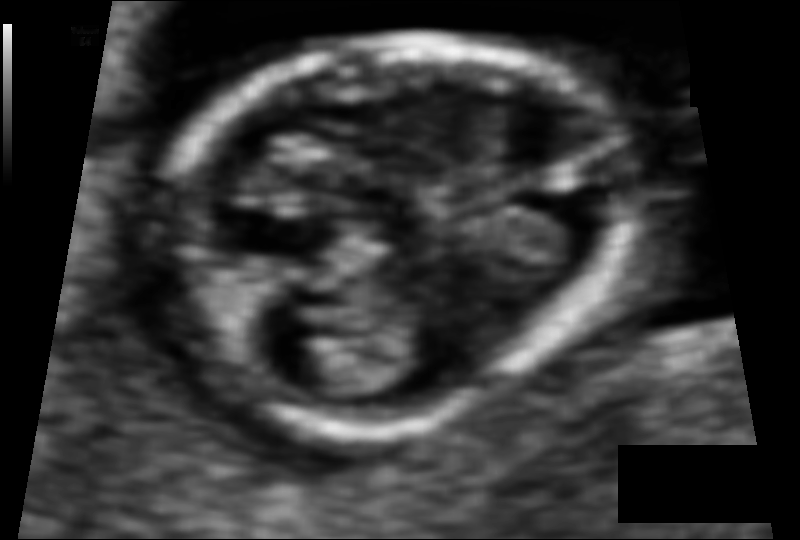
Fetal head ultrasound. Image width: 47.7 mm. Locate the fetal head.

Head: [153,36,624,426]